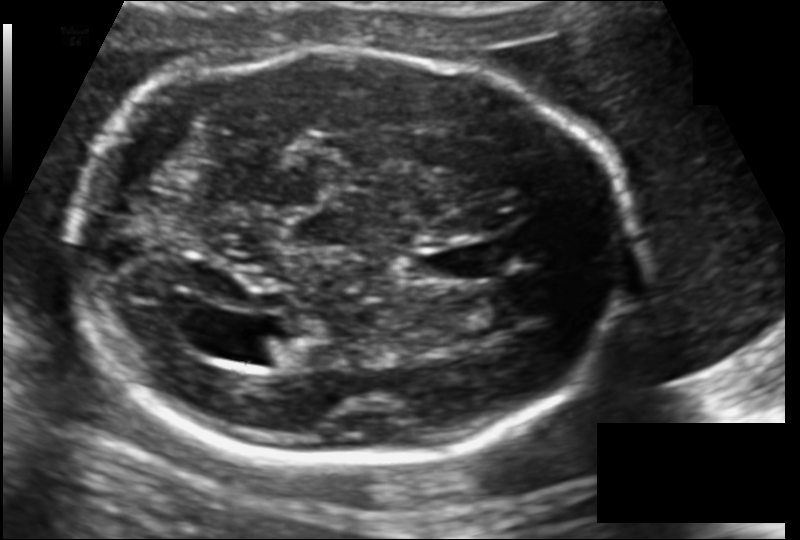
In this fetal head ultrasound, give bounding boxes for the head outline, cavum septum pellucidum (CSP), and lateral ventricle (LV), where visible. Image width: 110.0 mm.

Head: [70,49,636,460]
CSP: [416,238,501,288]
Lateral ventricle: [240,328,306,372]